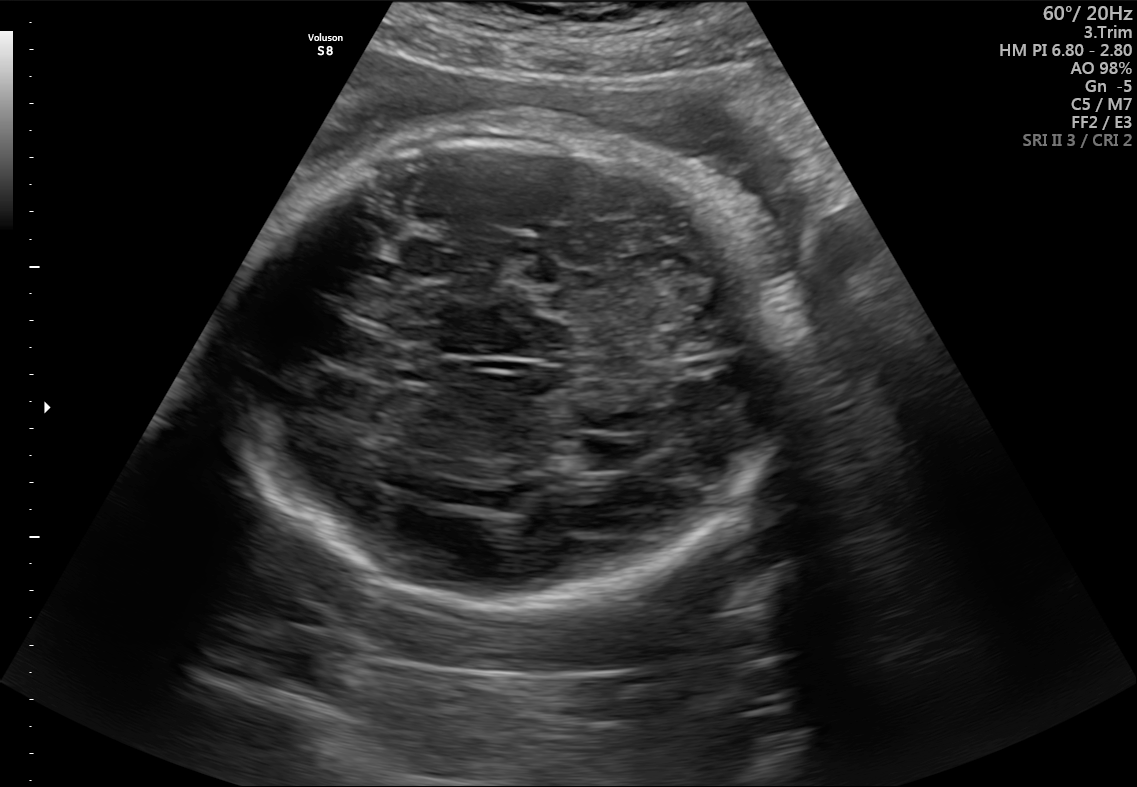
Fetal brain, trans-thalamic plane. Locate the lateral ventricle.

Lateral ventricle: [571,435,631,471]